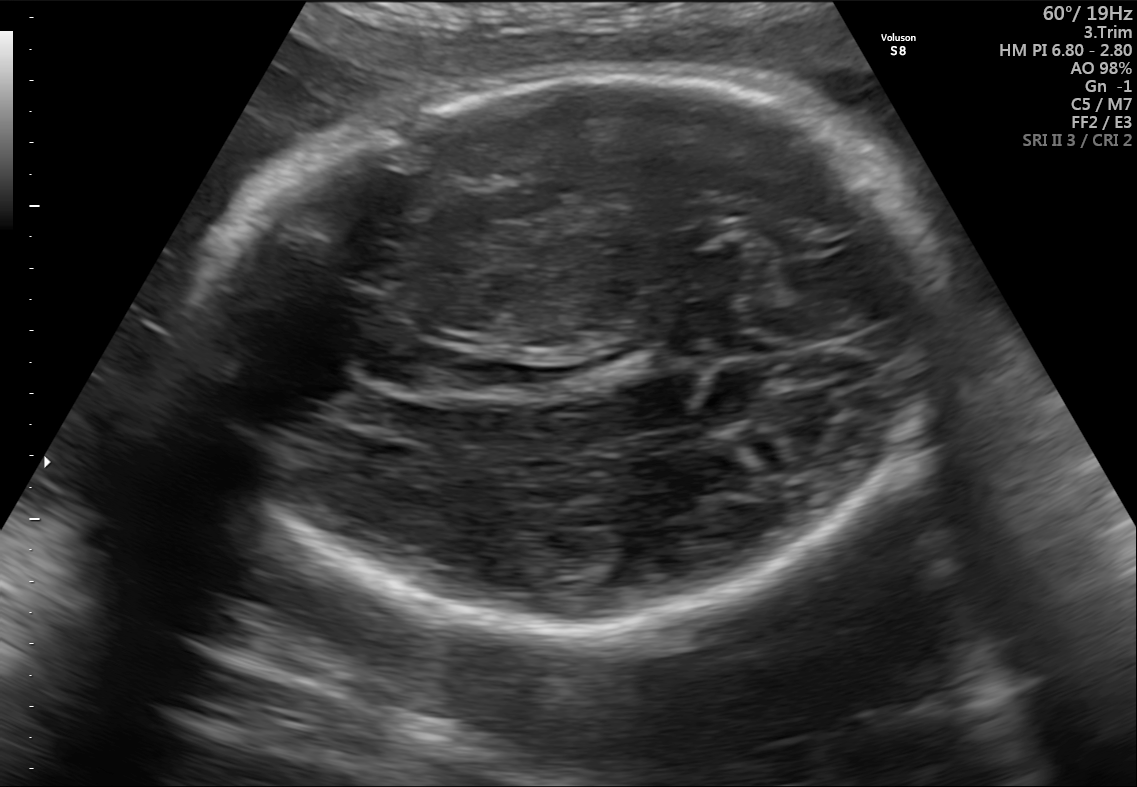
Which standard ultrasound plane is shown: fetal abdomen, fetal brain, fetal femur, fetal thorax, maternal cervix, or other? If it's fetal brain and one of the three standard brain planes (trans-thalamic, trans-cerebellum, trans-ventricular), name which.

Fetal brain (trans-thalamic plane)